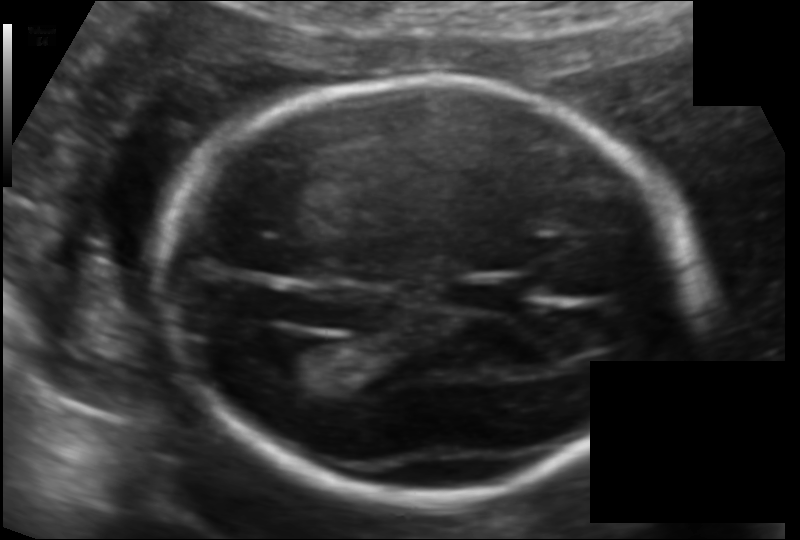
Fetal head ultrasound. Image width: 94.6 mm. Locate the lateral ventricle.

Lateral ventricle: [266,333,333,383]